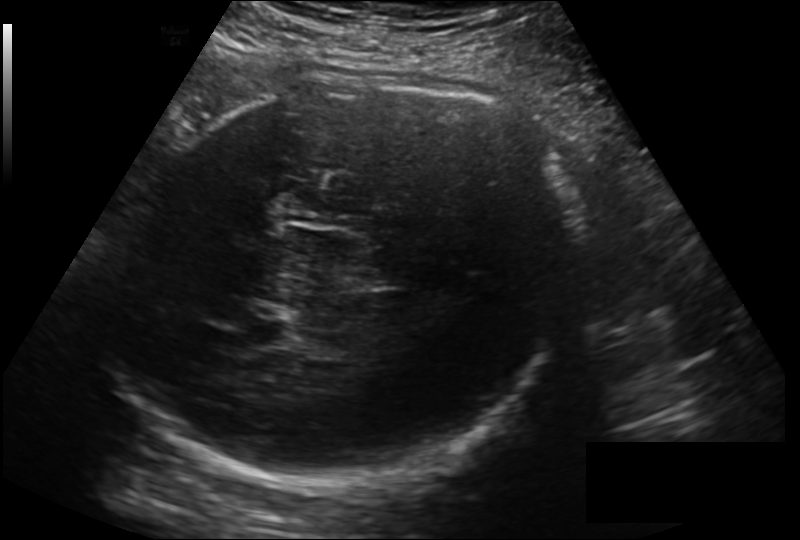
Fetal head ultrasound. Image width: 168.5 mm. Give [x1,y1,x2,y2] bounding boxes for each visible structure among: fetal head, CSP, LV.

Head: [118,74,576,485]